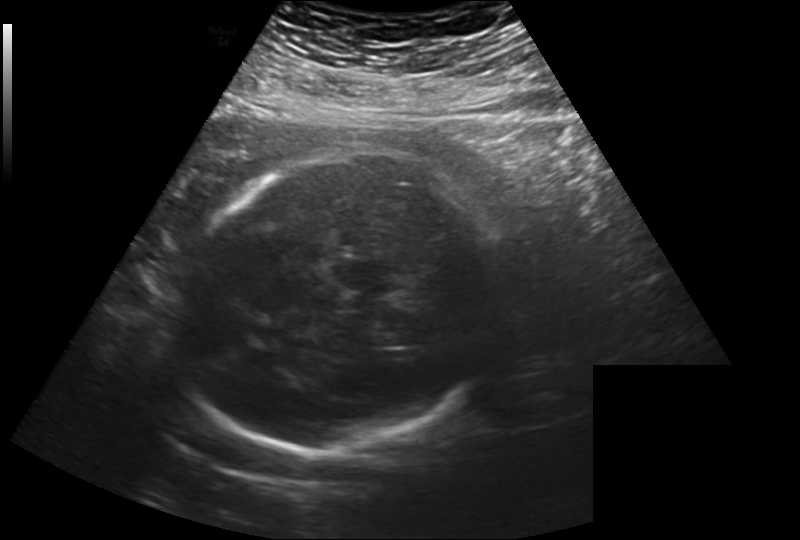
Fetal head ultrasound. Image width: 208.0 mm. Where is the fetal head?

Head bounding box: [177,154,500,453]